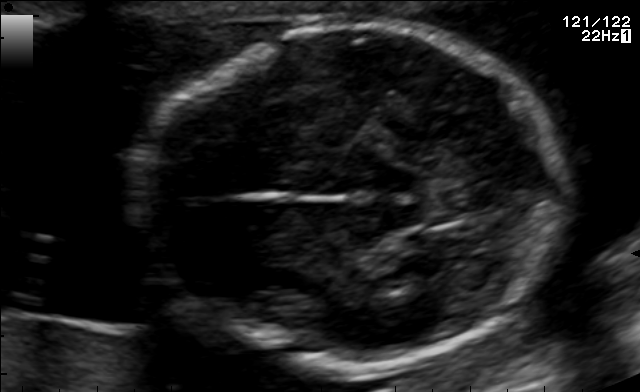
Which standard ultrasound plane is shown: fetal abdomen, fetal brain, fetal femur, fetal thorax, maternal cervix, or other? If it's fetal brain and one of the three standard brain planes (trans-thalamic, trans-cerebellum, trans-ventricular), name which.

Fetal brain (trans-thalamic plane)